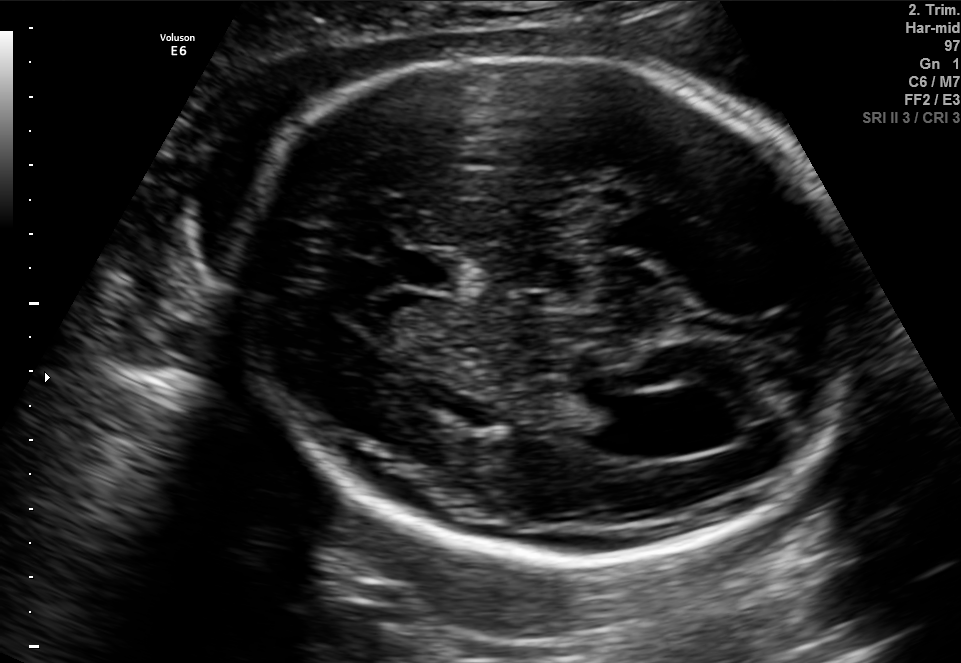
In this fetal brain, trans-ventricular plane, give the bounding box of the lateral ventricle.

[585,392,678,459]